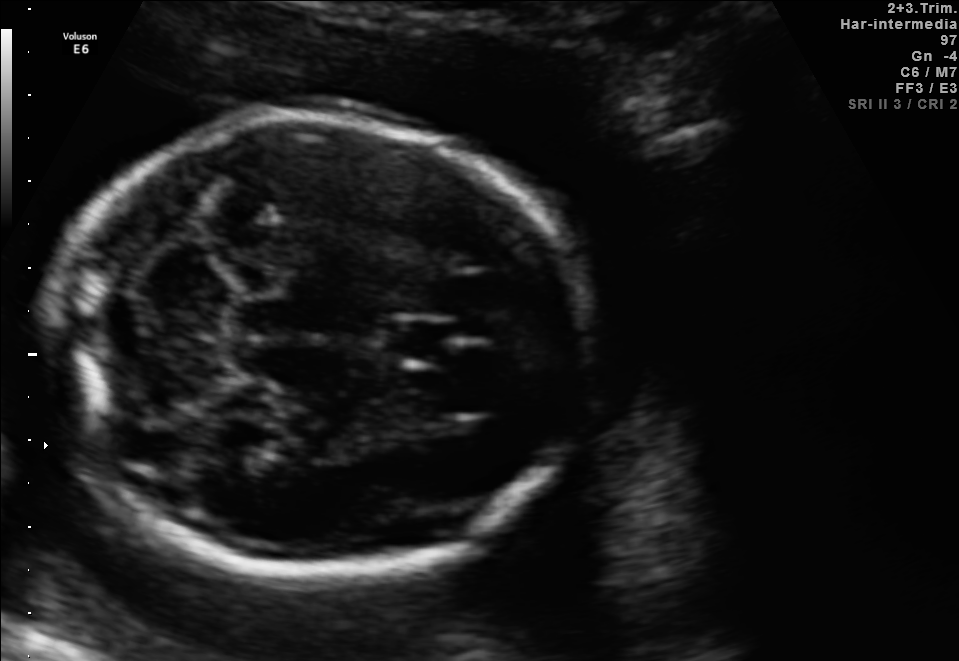
Fetal brain, trans-cerebellum plane. Locate the fetal head.

Head: [56,115,589,584]